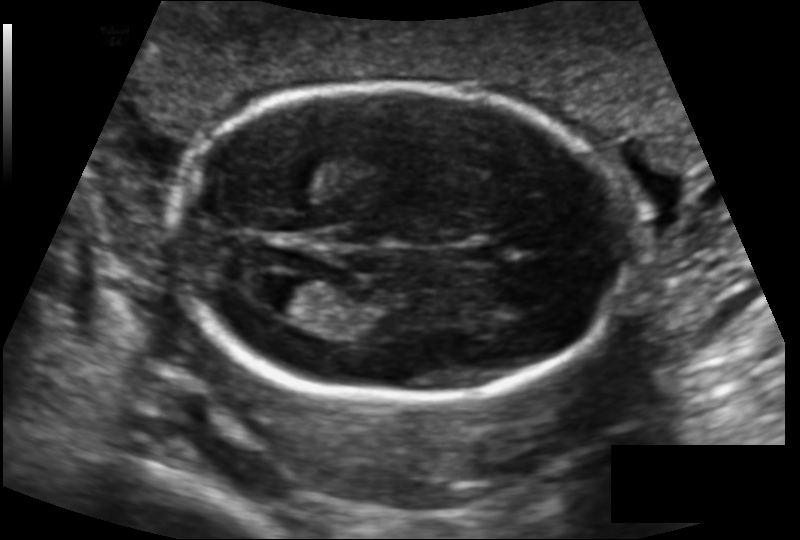
In this fetal head ultrasound, give the bounding box of the lateral ventricle. Image width: 104.8 mm.

[248,269,327,321]